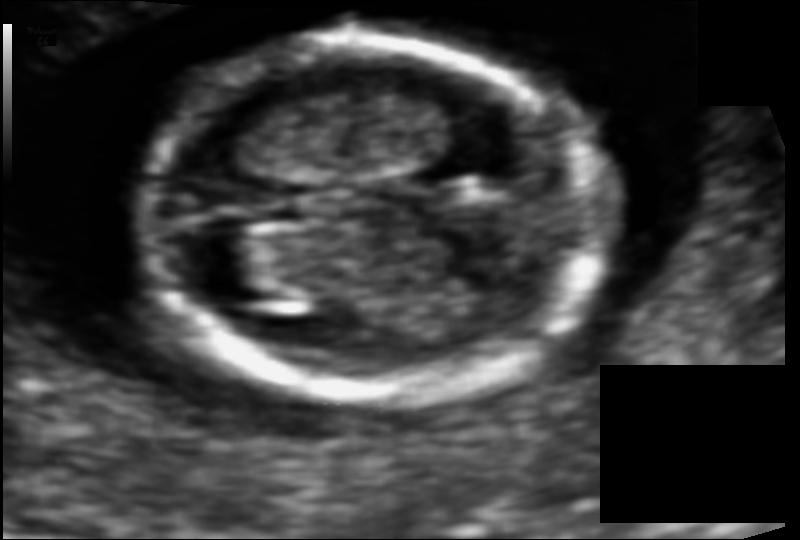
Estimate the fetal head circumference from this 2D ultrasound.

Head circumference: 99.4 mm (image width 59.6 mm).